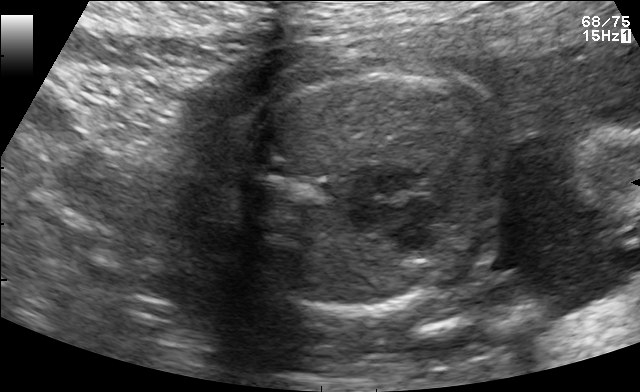
Identify the standard plane in this ultrasound image: fetal abdomen, fetal brain, fetal femur, fetal thorax, maternal cervix, or other. If it's fetal brain and one of the three standard brain planes (trans-thalamic, trans-cerebellum, trans-ventricular), name which.

Fetal thorax